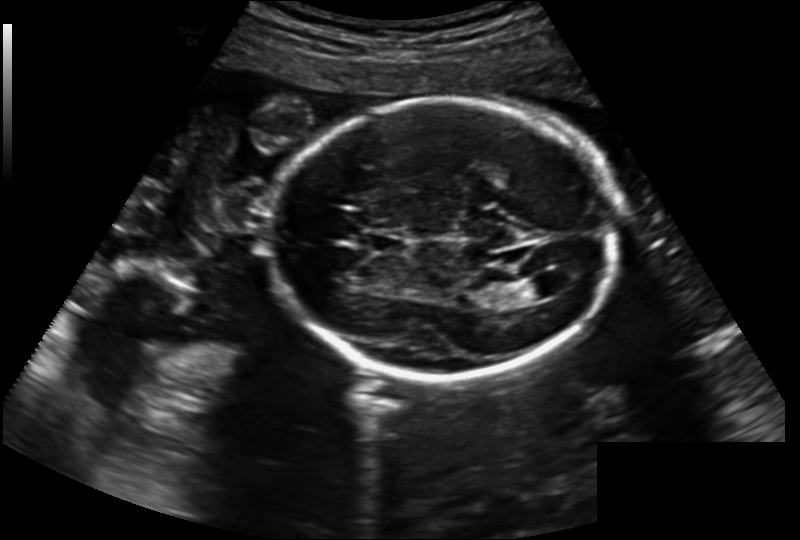
Measure the fetal head circumference shown in this ultrasound image. Image width: 161.7 mm.

Head circumference: 204.6 mm.